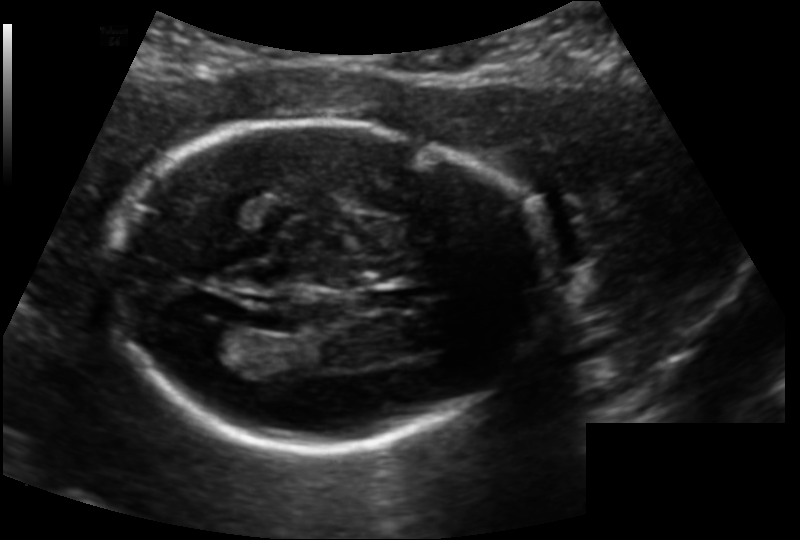
In this fetal head ultrasound, give the bounding box of the lateral ventricle. Image width: 111.5 mm.

[184,318,242,358]